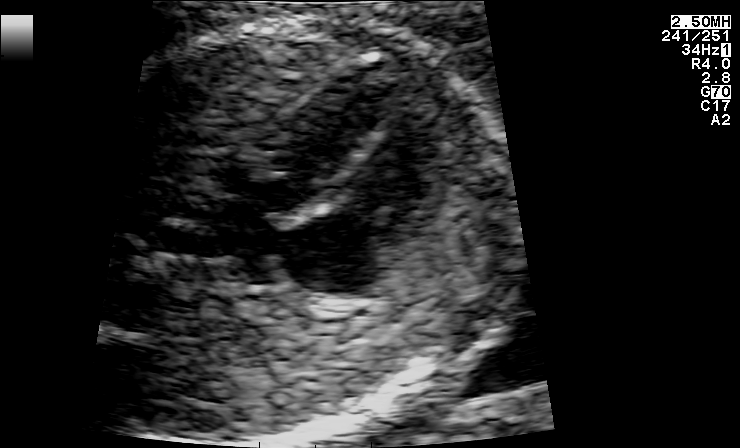
Which standard ultrasound plane is shown: fetal abdomen, fetal brain, fetal femur, fetal thorax, maternal cervix, or other? If it's fetal brain and one of the three standard brain planes (trans-thalamic, trans-cerebellum, trans-ventricular), name which.

Fetal thorax